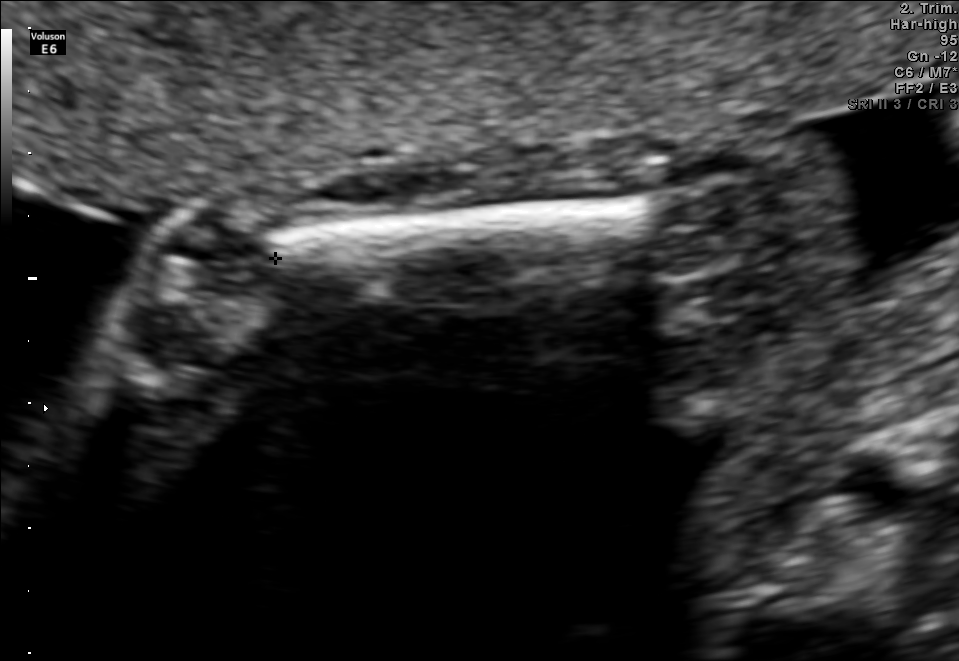
This is a 2D ultrasound frame. Does it show fetal abdomen, fetal brain, fetal femur, fetal thorax, maternal cervix, or other? If it's fetal brain and one of the three standard brain planes (trans-thalamic, trans-cerebellum, trans-ventricular), name which.

Other